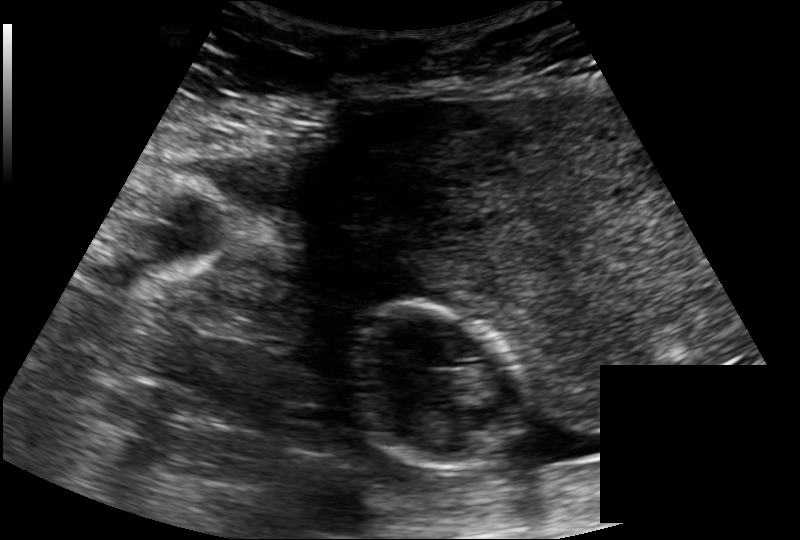
Fetal head ultrasound. Image width: 136.5 mm. Locate the fetal head and, if visible, the cavum septum pellucidum (CSP) and lateral ventricle (LV). Give bounding boxes as [x1,y1,x2,y2].

Head: [345,302,516,470]